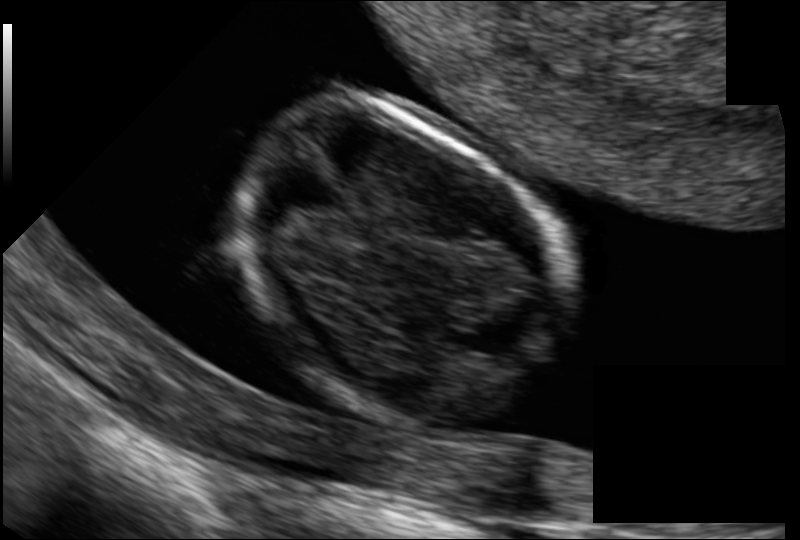
Measure the fetal head circumference shown in this ultrasound image. Image width: 55.2 mm.

Head circumference: 72.7 mm.